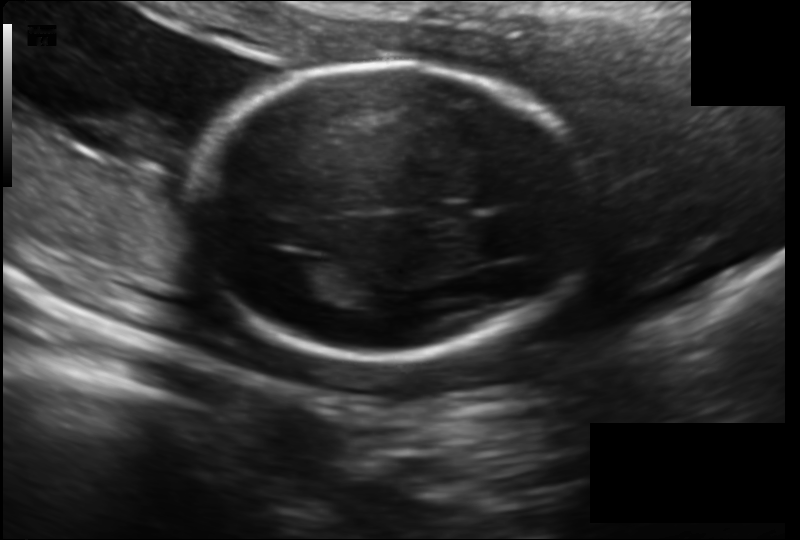
In this fetal head ultrasound, give the bounding box of the fetal head. Image width: 126.8 mm.

[190,63,586,358]